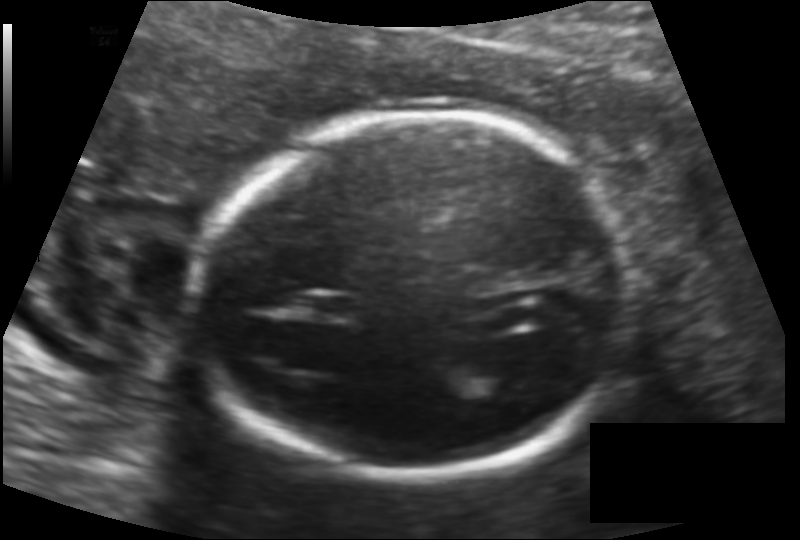
Fetal head ultrasound. Image width: 104.4 mm. Locate the fetal head.

Head: [198,115,631,474]